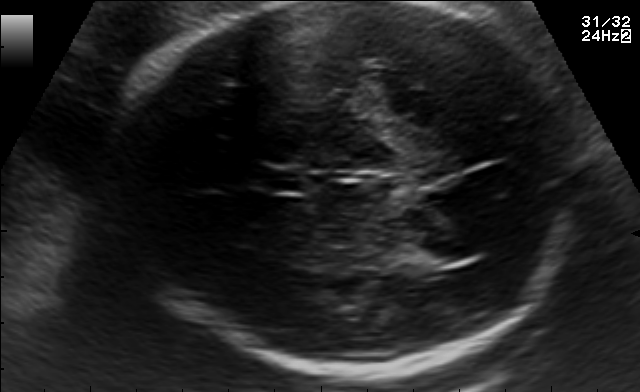
Fetal brain, trans-thalamic plane. Locate the lateral ventricle.

Lateral ventricle: [409,227,485,275]